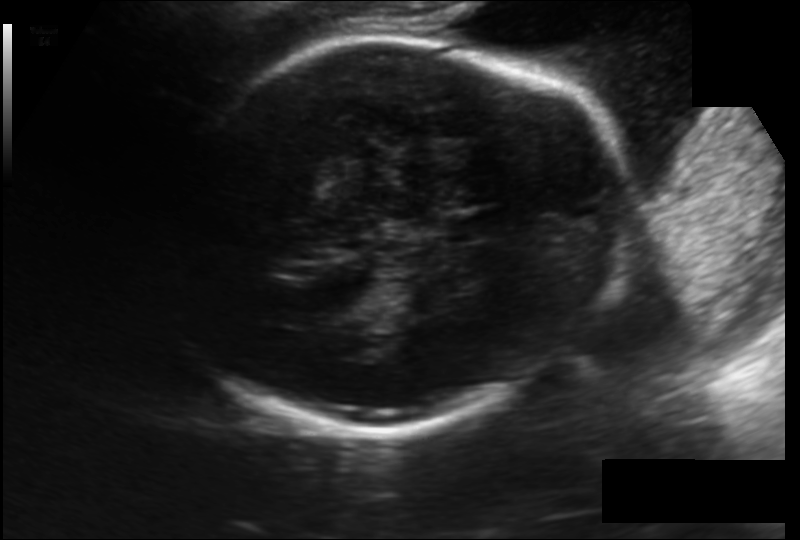
Estimate the fetal head circumference from this 2D ultrasound.

Head circumference: 244.8 mm (image width 139.5 mm).